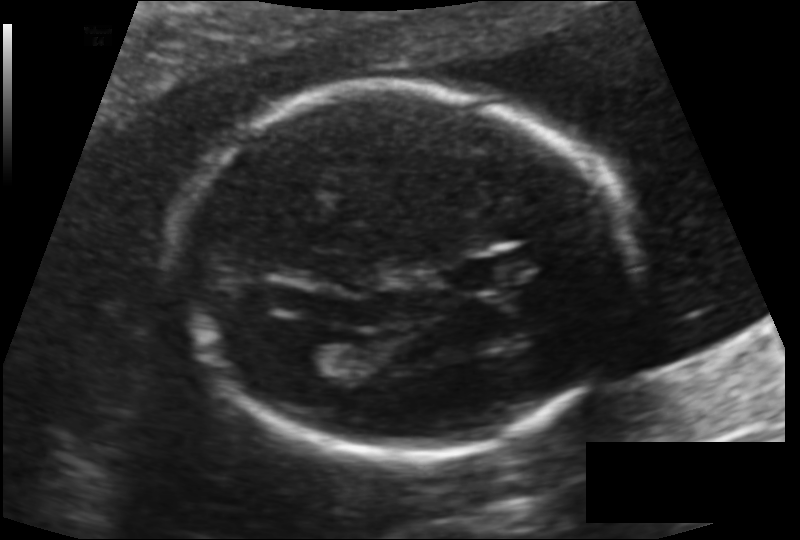
In this fetal head ultrasound, give the bounding box of the fetal head. Image width: 104.6 mm.

[190,92,628,457]